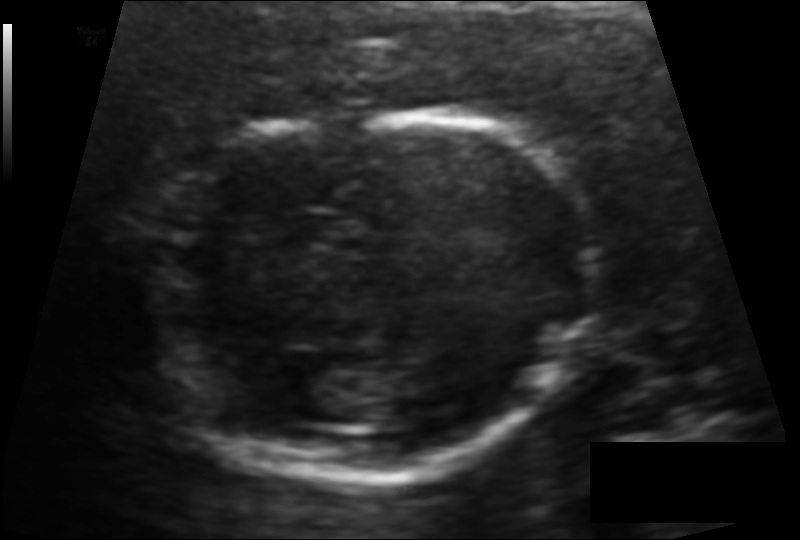
From this fetal ultrasound, estimate the head circumference (image width 81.2 mm).

Head circumference: 132.5 mm.